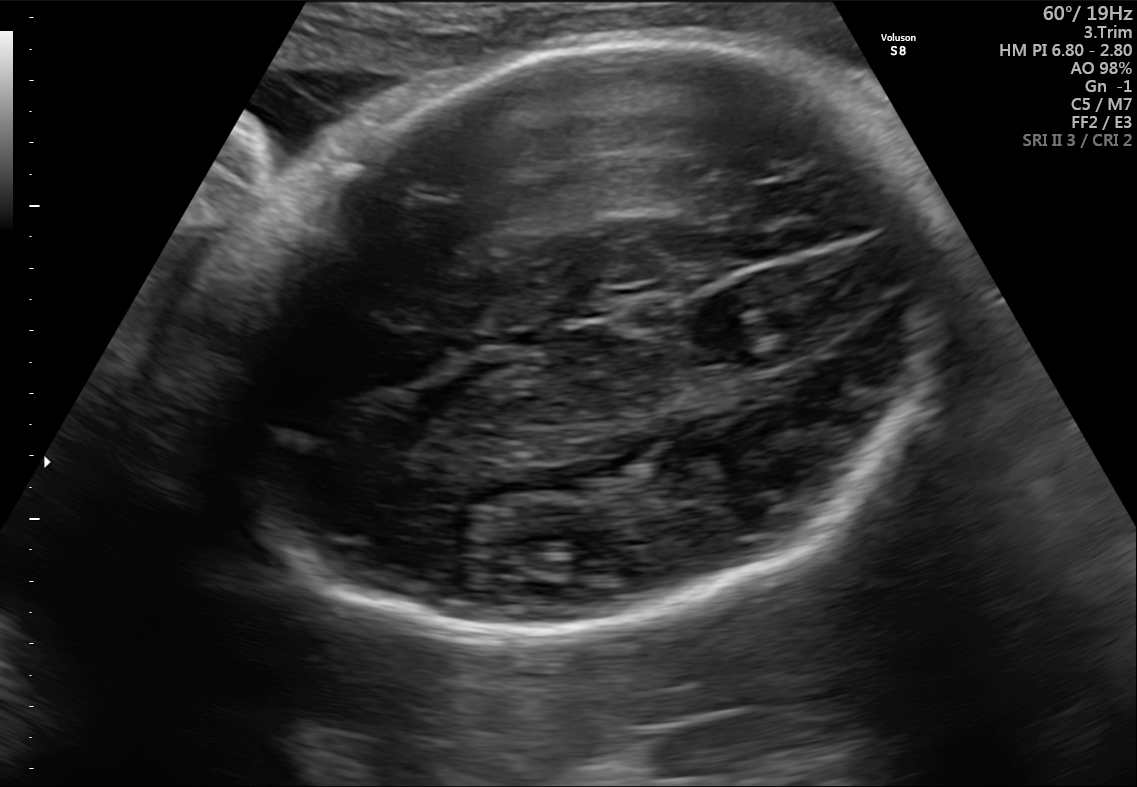
Fetal brain, trans-thalamic plane. Give [x1,y1,x2,y2] bounding boxes for each visible structure among: fetal head, CSP, LV.

Head: [210,42,967,641]